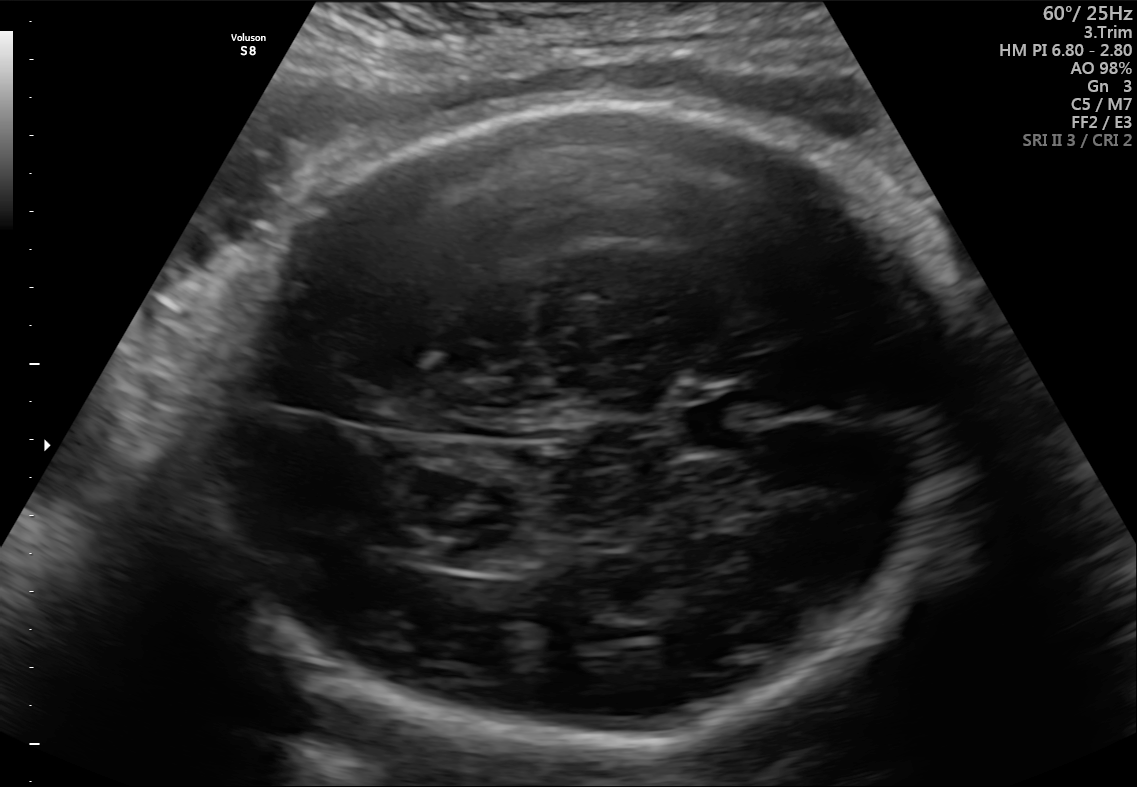
Fetal brain, trans-thalamic plane. Locate the lateral ventricle.

Lateral ventricle: [426,540,515,575]